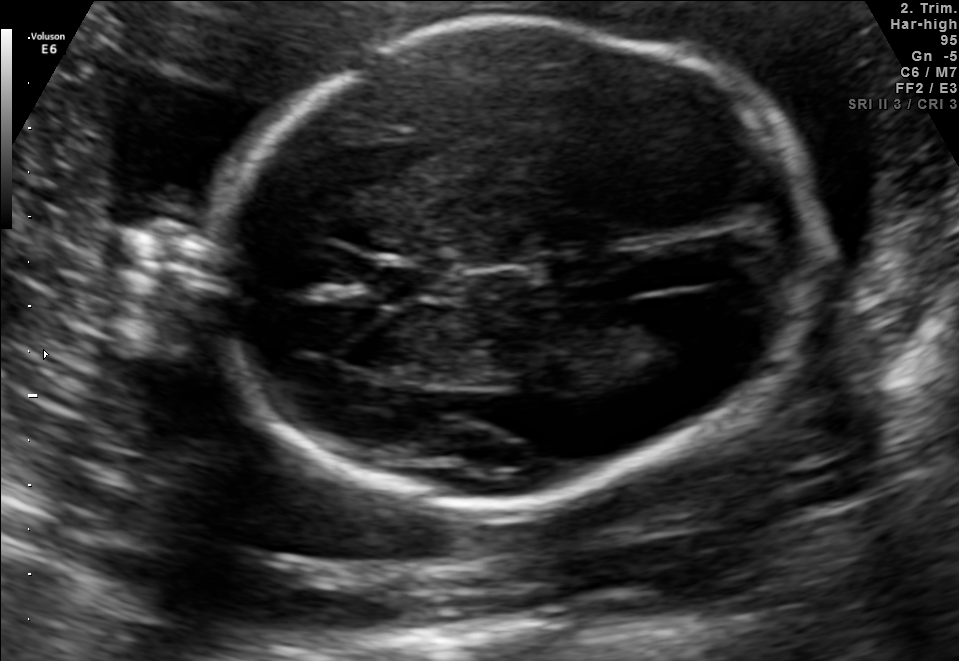
Fetal brain, trans-ventricular plane. Locate the cavum septum pellucidum.

CSP: [373,258,463,299]